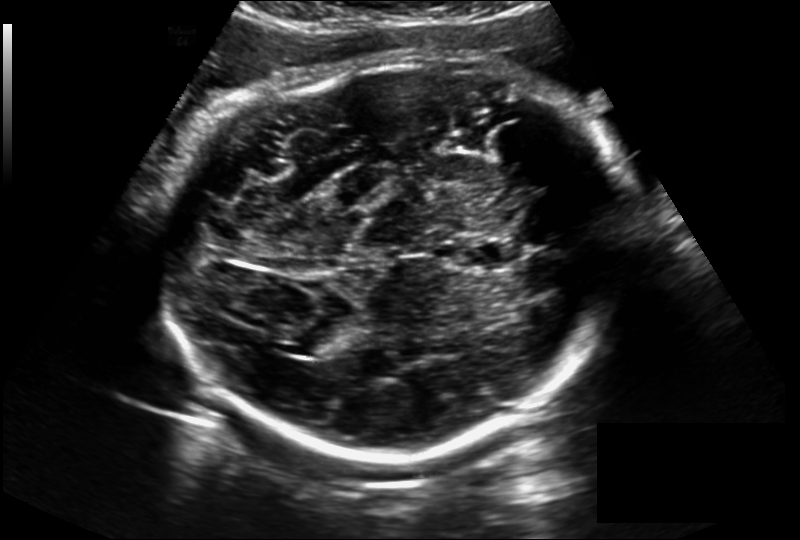
In this fetal head ultrasound, give the bounding box of the fetal head. Image width: 182.1 mm.

[166,55,632,459]